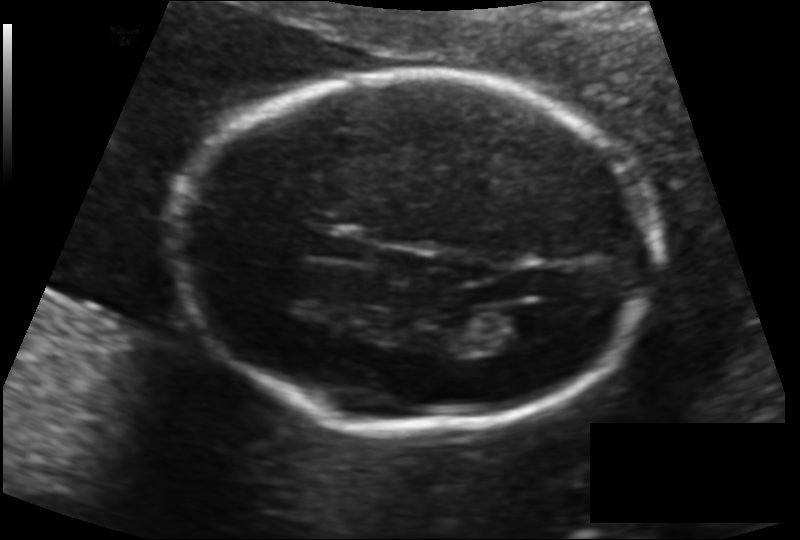
In this fetal head ultrasound, give the bounding box of the cavum septum pellucidum. Image width: 107.4 mm.

[306,226,367,265]